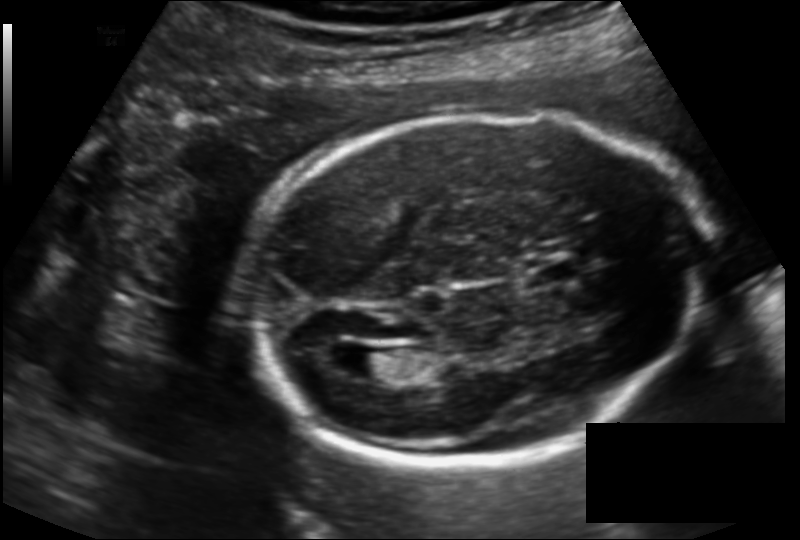
Fetal head ultrasound. Image width: 114.4 mm. Where is the cavum septum pellucidum?

CSP bounding box: [522,257,578,291]